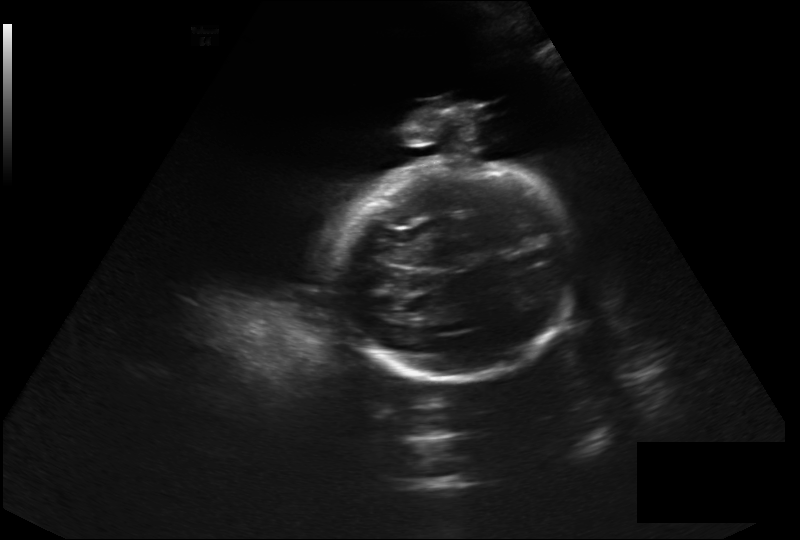
What is the fetal head circumference? Image width is 261.1 mm.

245.3 mm